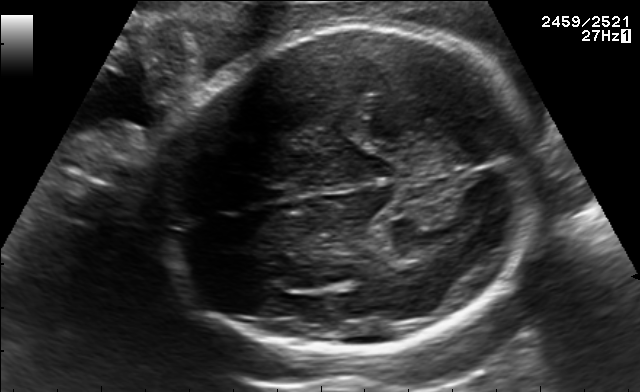
Fetal brain, trans-thalamic plane. Give [x1,y1,x2,y2] bounding boxes for each visible structure among: fetal head, CSP, LV.

Head: [163,23,536,355]